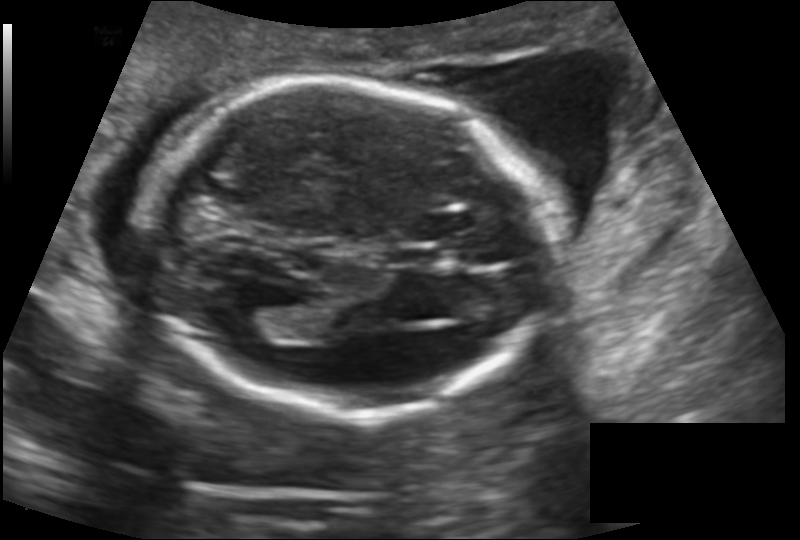
Fetal head ultrasound. Image width: 116.4 mm. Where is the cavum septum pellucidum?

CSP bounding box: [392,247,446,268]